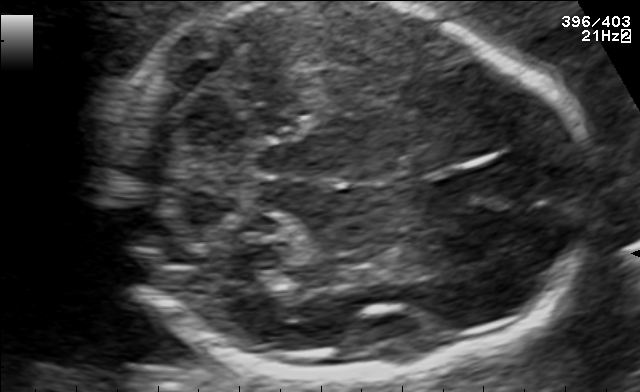
Fetal brain, trans-cerebellum plane. Locate the fetal head and, if visible, the cavum septum pellucidum (CSP) and lateral ventricle (LV). Give bounding boxes as [x1,y1,x2,y2].

Head: [101,2,590,378]